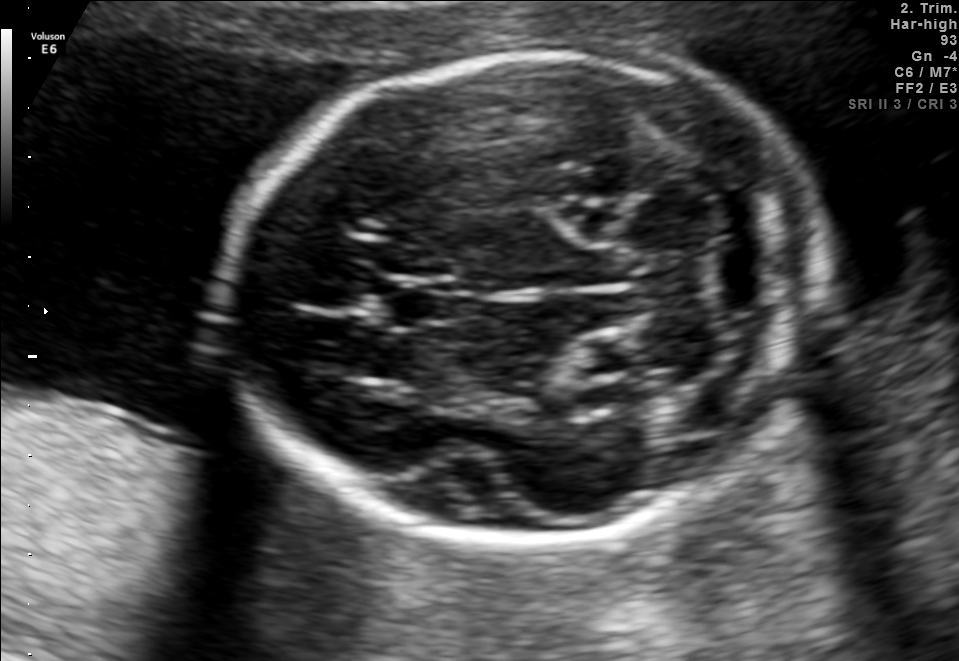
In this fetal brain, trans-cerebellum plane, give bounding boxes for the head outline, cavum septum pellucidum (CSP), and lateral ventricle (LV), where visible.

Head: [228,54,819,539]
CSP: [380,277,460,330]